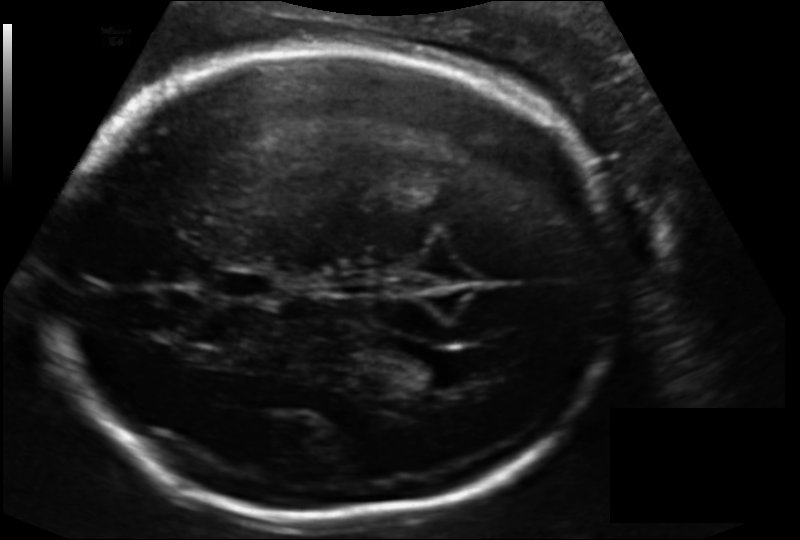
In this fetal head ultrasound, give the bounding box of the cavum septum pellucidum. Image width: 124.7 mm.

[209,264,278,303]